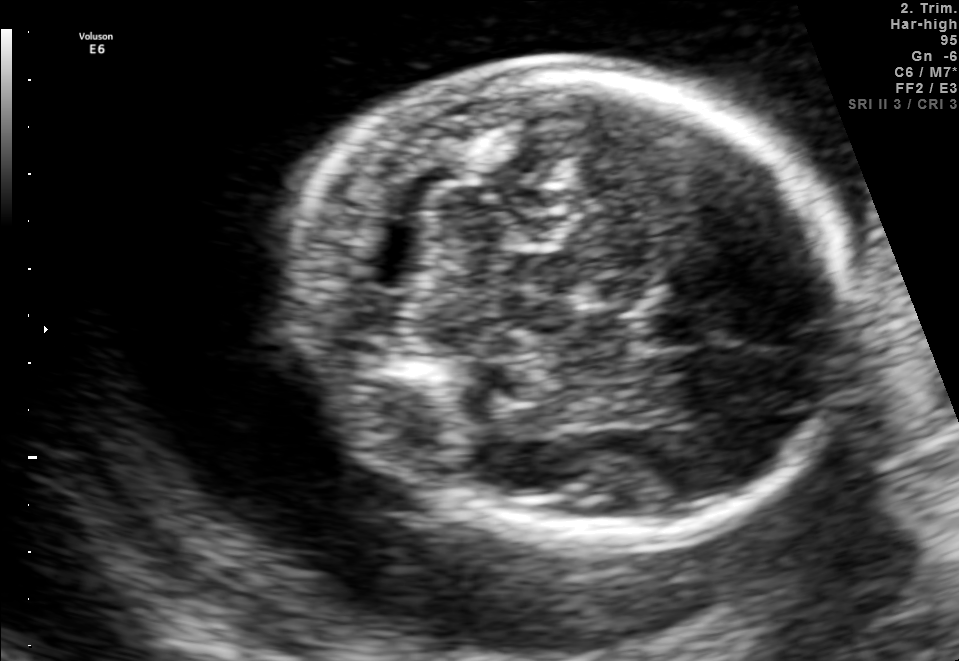
Fetal brain, trans-cerebellum plane. Give [x1,y1,x2,y2] bounding boxes for each visible structure among: fetal head, CSP, LV.

Head: [297,63,846,538]
CSP: [635,308,714,352]